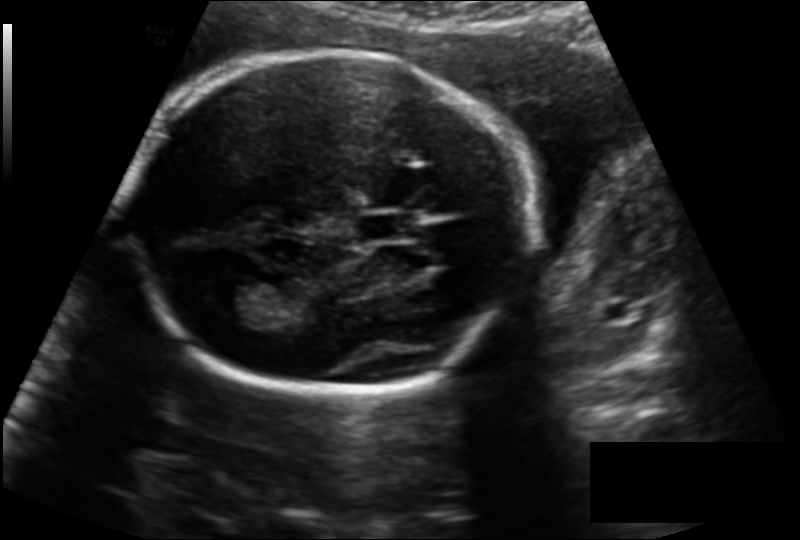
Measure the fetal head circumference shown in this ultrasound image. Image width: 122.1 mm.

Head circumference: 185.1 mm.